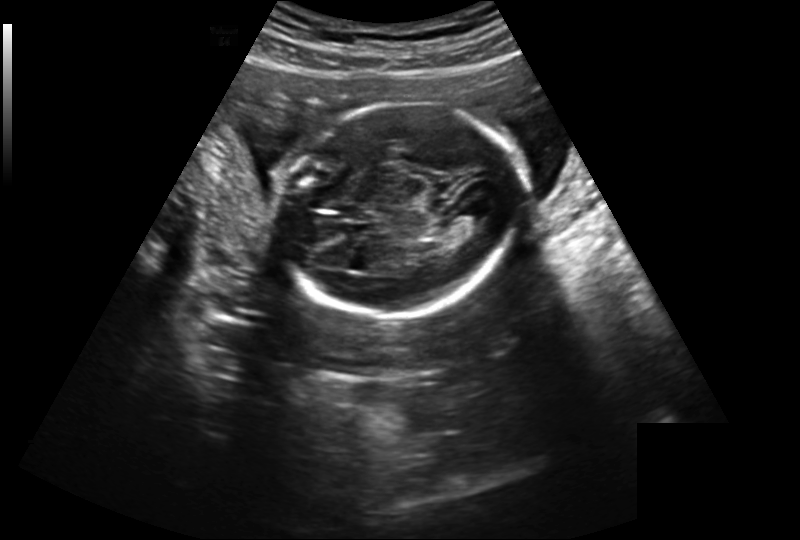
Measure the fetal head circumference shown in this ultrasound image. Image width: 191.4 mm.

Head circumference: 179.5 mm.